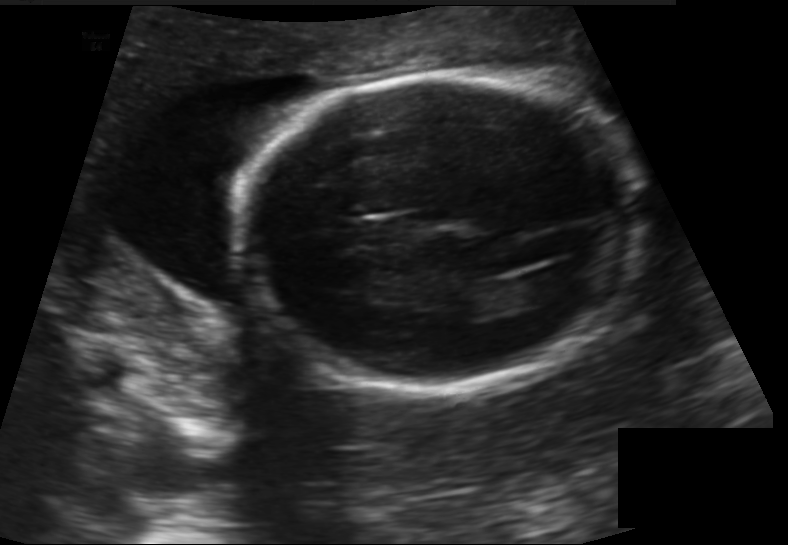
Fetal head ultrasound. Image width: 122.2 mm. Locate the fetal head.

Head: [237,73,633,387]